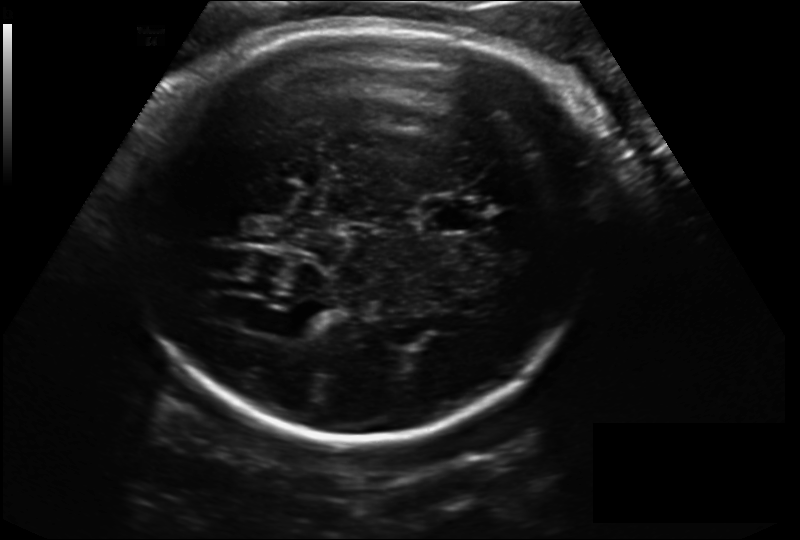
In this fetal head ultrasound, give the bounding box of the lateral ventricle. Image width: 158.7 mm.

[266,307,321,344]